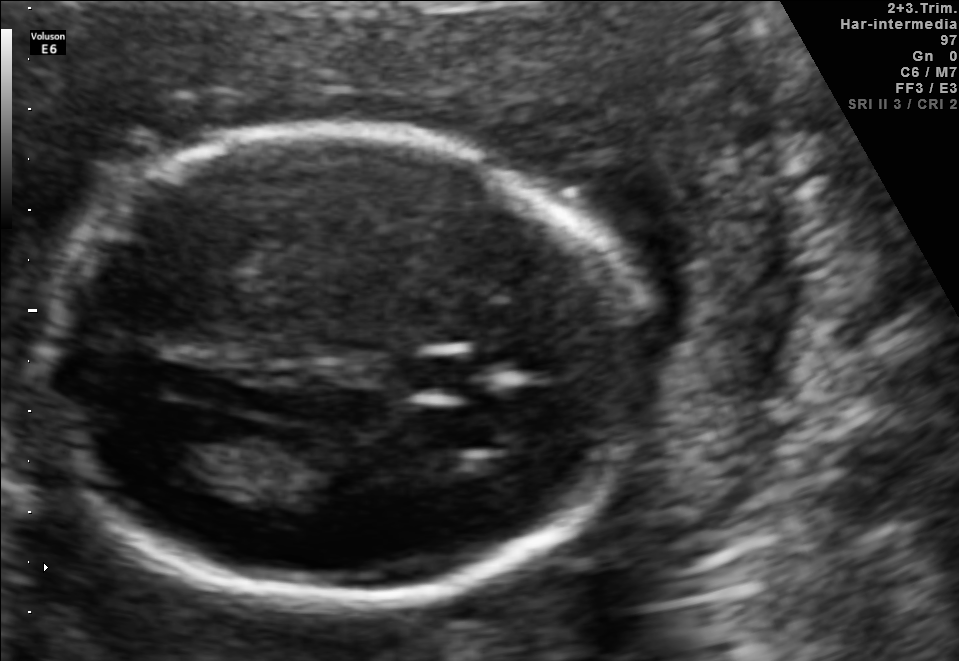
Classify this ultrasound image as one of these — fetal abdomen, fetal brain, fetal femur, fetal thorax, maternal cervix, or other. If it's fetal brain and one of the three standard brain planes (trans-thalamic, trans-cerebellum, trans-ventricular), name which.

Fetal brain (trans-ventricular plane)